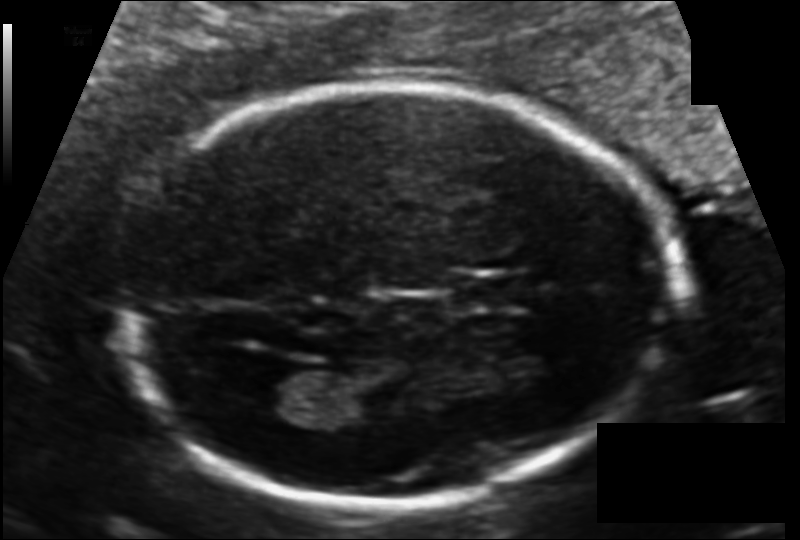
Measure the fetal head circumference shown in this ultrasound image. Image width: 90.0 mm.

Head circumference: 176.3 mm.